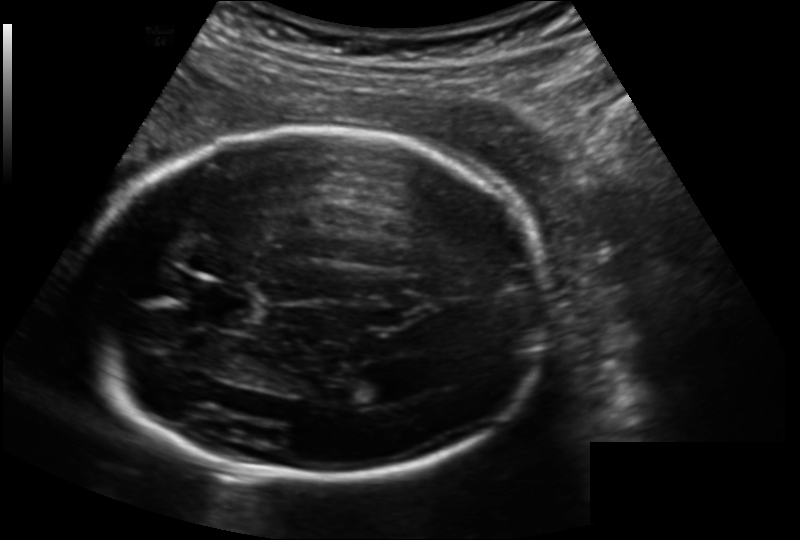
Fetal head ultrasound. Image width: 130.8 mm. Locate the cavum septum pellucidum.

CSP: [186,277,252,331]